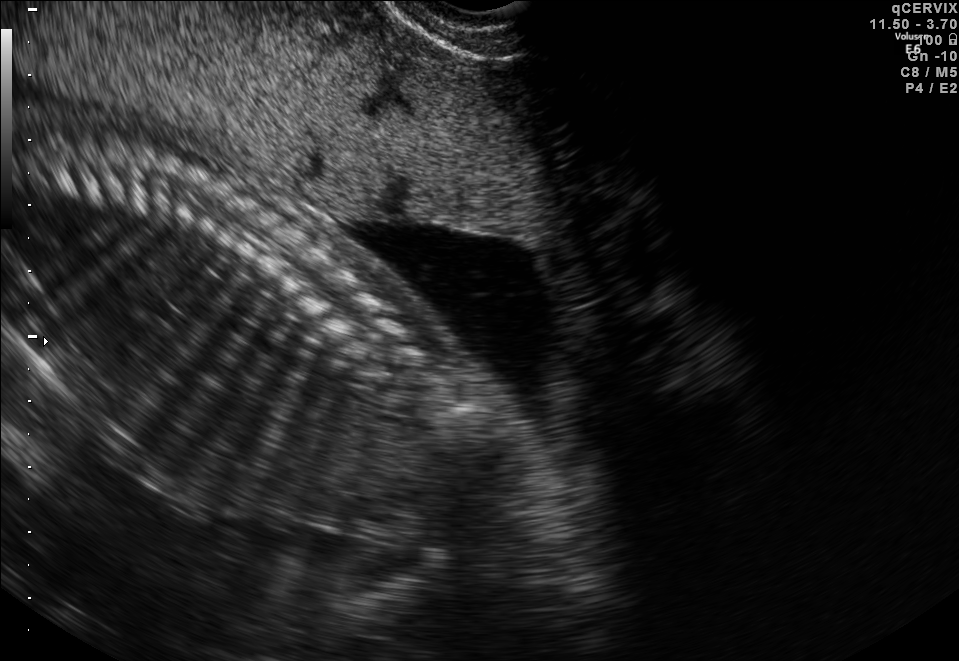
Identify the standard plane in this ultrasound image: fetal abdomen, fetal brain, fetal femur, fetal thorax, maternal cervix, or other. If it's fetal brain and one of the three standard brain planes (trans-thalamic, trans-cerebellum, trans-ventricular), name which.

Maternal cervix